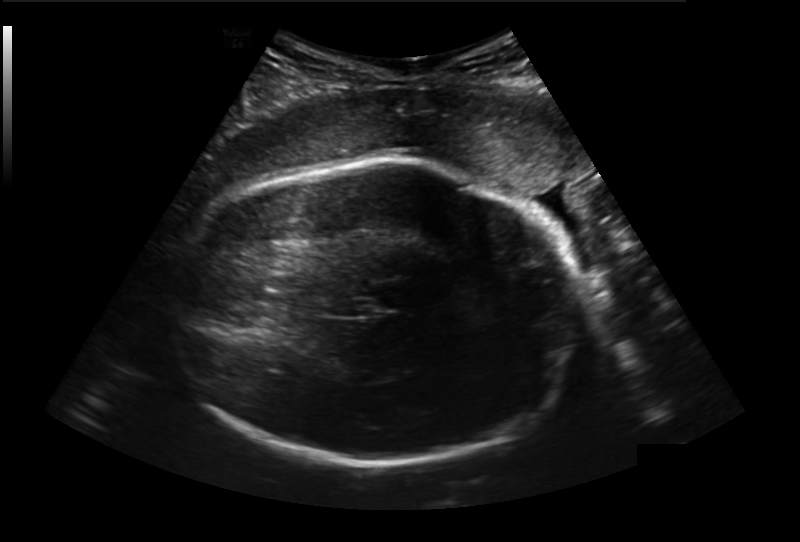
Measure the fetal head circumference shown in this ultrasound image. Image width: 188.7 mm.

Head circumference: 273.4 mm.